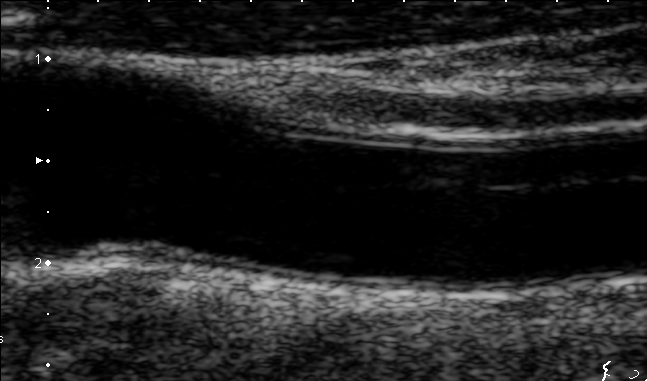
Which standard ultrasound plane is shown: fetal abdomen, fetal brain, fetal femur, fetal thorax, maternal cervix, or other? If it's fetal brain and one of the three standard brain planes (trans-thalamic, trans-cerebellum, trans-ventricular), name which.

Other